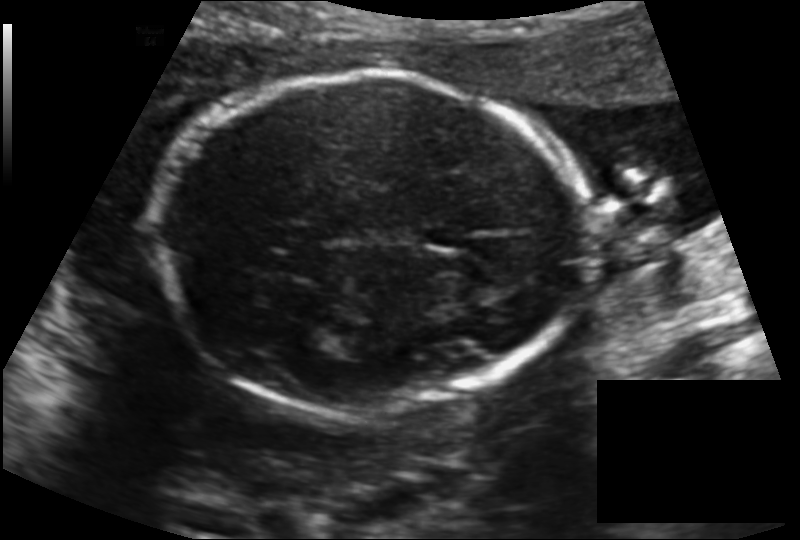
In this fetal head ultrasound, give the bounding box of the fetal head. Image width: 116.2 mm.

[156,72,592,416]